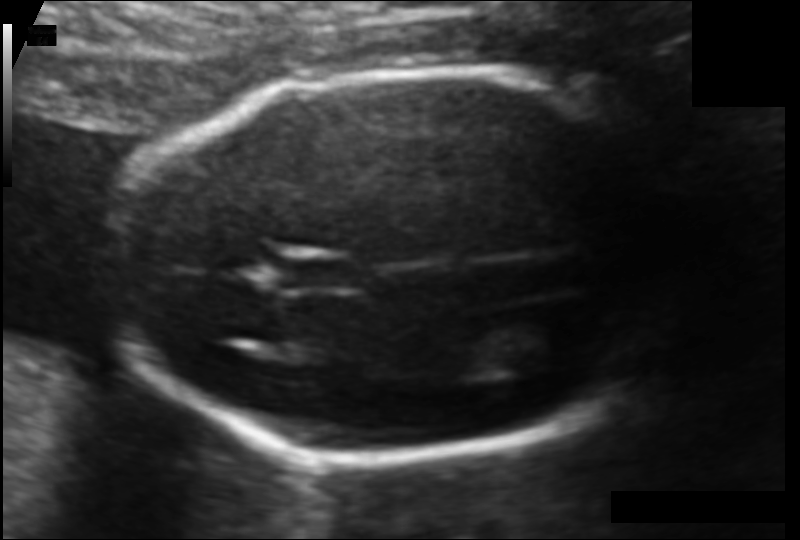
Fetal head ultrasound. Image width: 82.3 mm. Where is the lateral ventricle?

Lateral ventricle bounding box: [490,312,584,376]